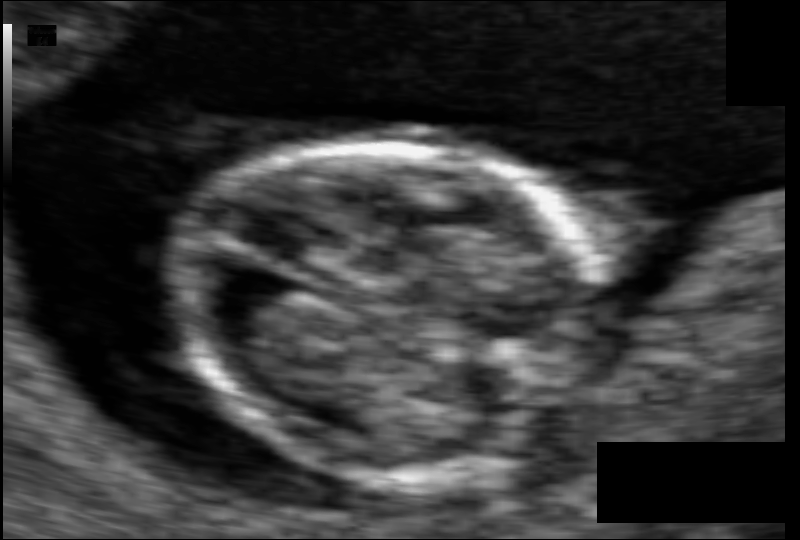
Measure the fetal head circumference shown in this ultrasound image. Image width: 43.6 mm.

Head circumference: 68.4 mm.